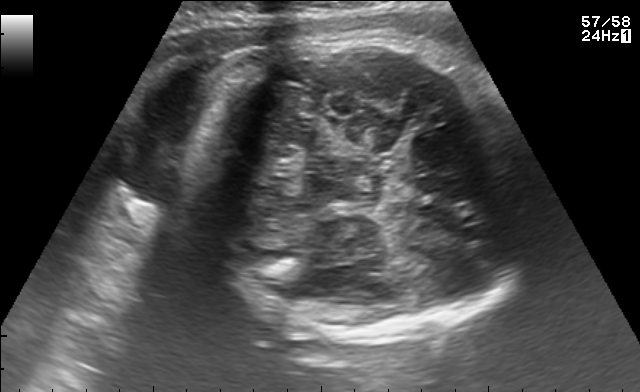
In this fetal brain, trans-thalamic plane, give bounding boxes for the head outline, cavum septum pellucidum (CSP), and lateral ventricle (LV), where visible.

Head: [186,36,531,334]